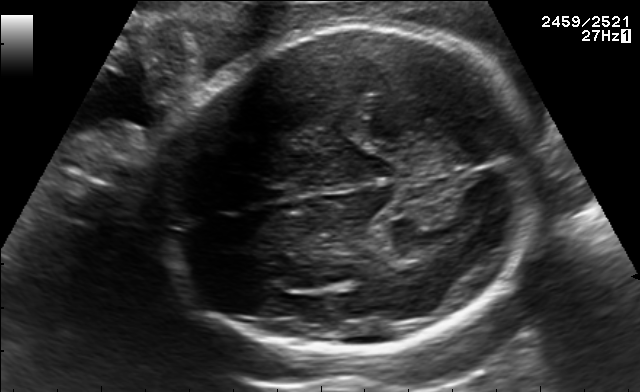
In this fetal brain, trans-thalamic plane, give bounding boxes for the head outline, cavum septum pellucidum (CSP), and lateral ventricle (LV), where visible.

Head: [163,23,536,355]